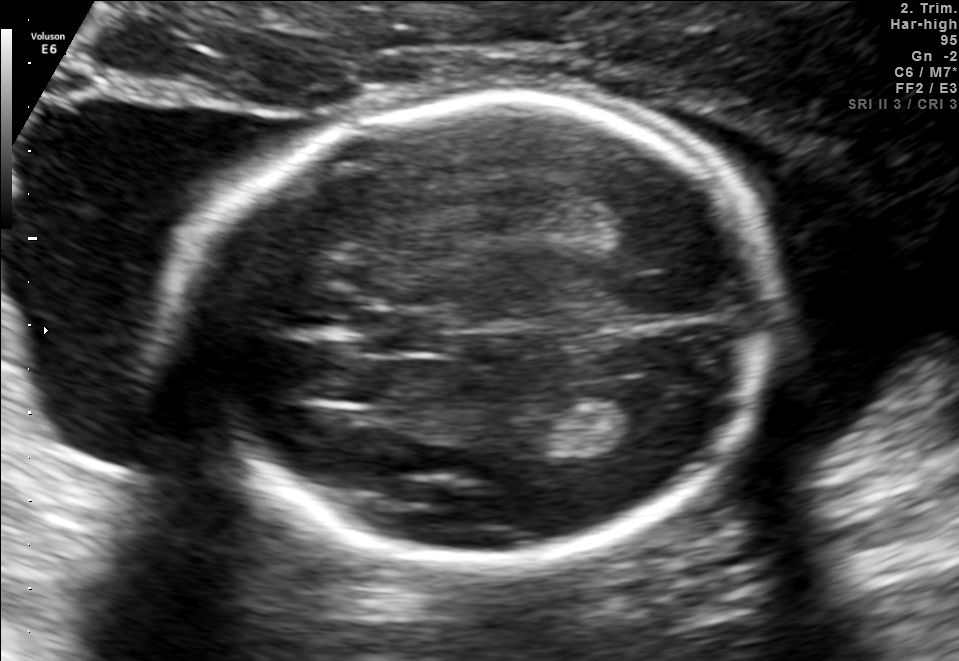
Fetal brain, trans-thalamic plane. Where is the cavum septum pellucidum?

CSP bounding box: [360,313,443,352]